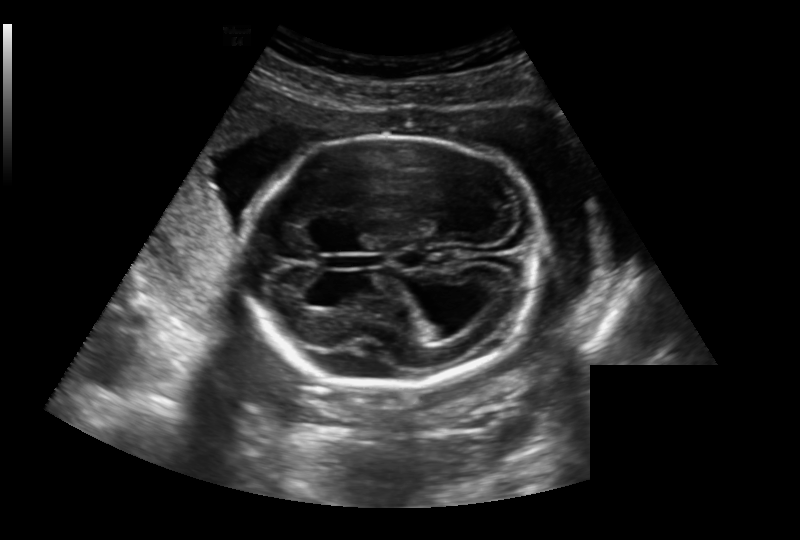
In this fetal head ultrasound, give bounding boxes for the head outline, cavum septum pellucidum (CSP), and lateral ventricle (LV), where visible. Image width: 188.6 mm.

Head: [242,136,541,385]